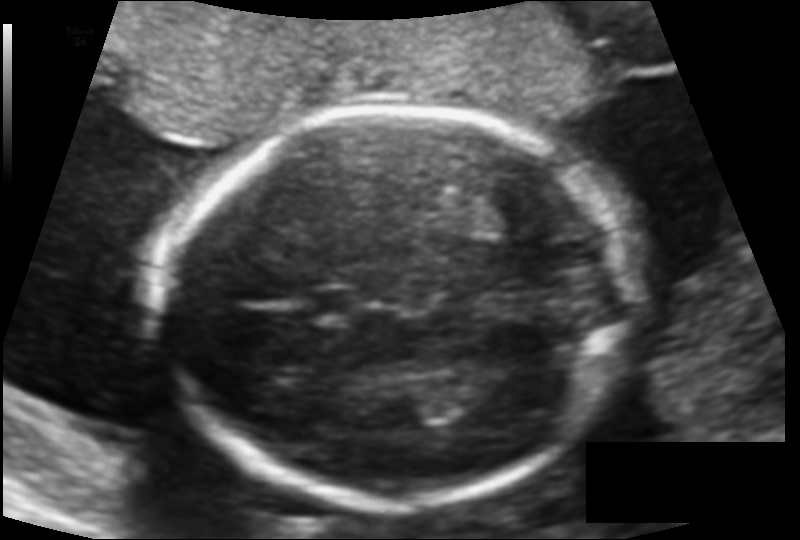
From this fetal ultrasound, estimate the head circumference (image width 97.0 mm).

Head circumference: 169.7 mm.